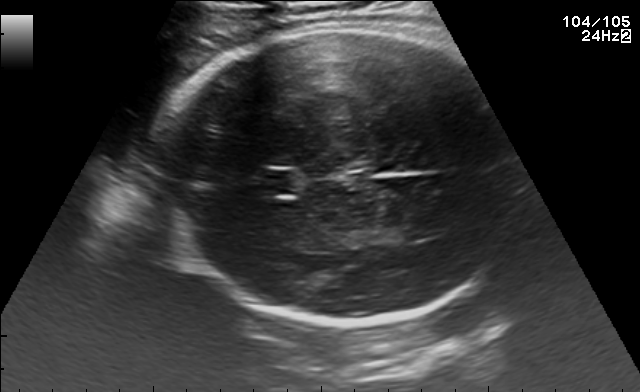
Fetal brain, trans-thalamic plane. Where is the fetal head?

Head bounding box: [151,24,508,326]